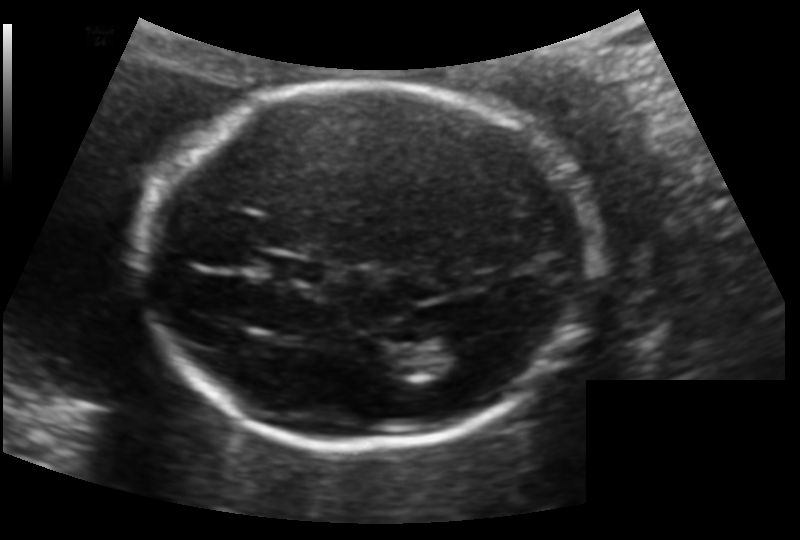
Fetal head ultrasound. Image width: 106.4 mm. Where is the lateral ventricle?

Lateral ventricle bounding box: [424,329,484,375]